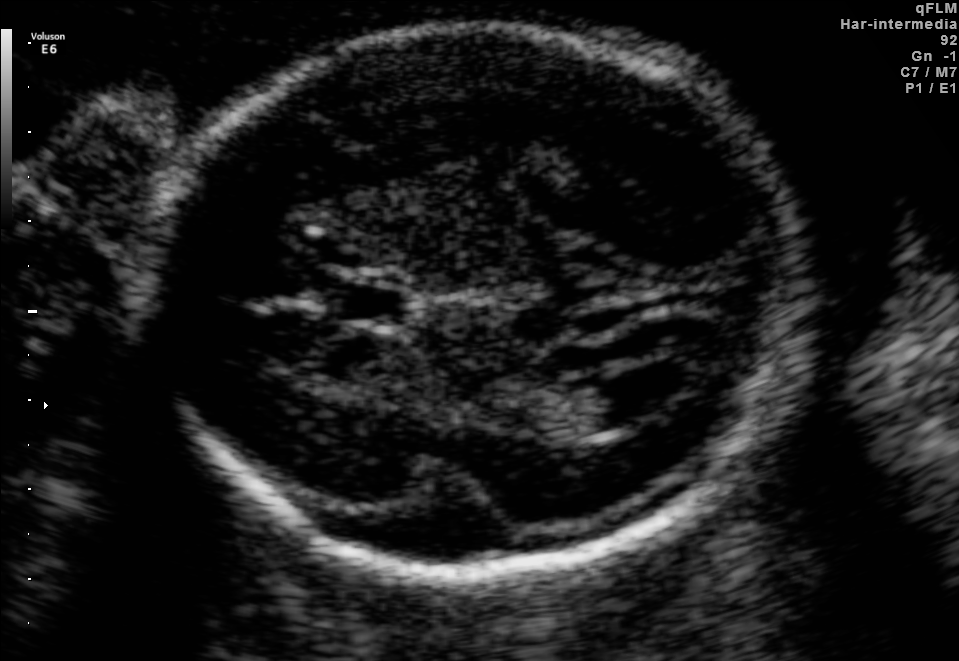
Fetal brain, trans-ventricular plane. Give [x1,y1,x2,y2] bounding boxes for each visible structure among: fetal head, CSP, LV.

Head: [121,17,832,592]
CSP: [317,276,425,331]
Lateral ventricle: [567,357,676,438]